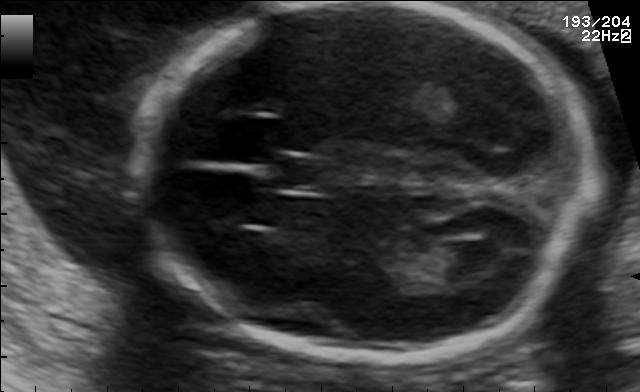
In this fetal brain, trans-ventricular plane, give bounding boxes for the head outline, cavum septum pellucidum (CSP), and lateral ventricle (LV), where visible.

Head: [125,3,604,363]
CSP: [273,154,335,195]
Lateral ventricle: [447,238,512,283]